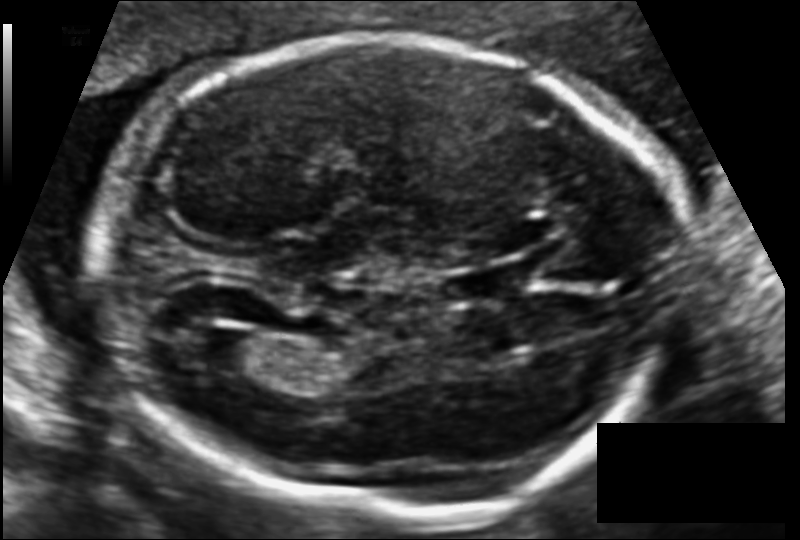
Fetal head ultrasound. Image width: 92.7 mm. Where is the lateral ventricle?

Lateral ventricle bounding box: [190,325,263,375]